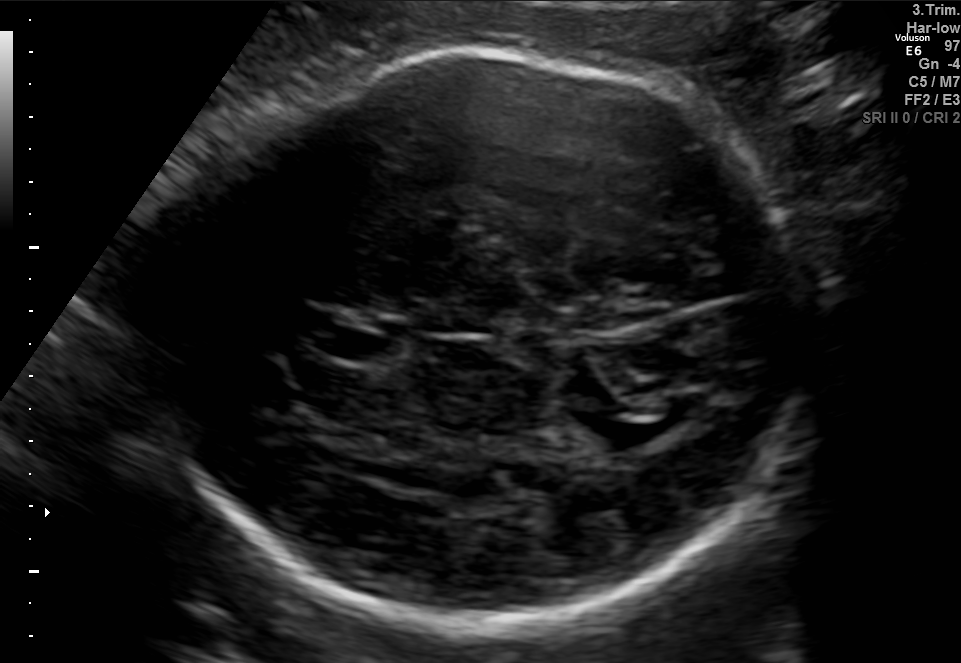
Fetal brain, trans-thalamic plane. Locate the fetal head.

Head: [143,52,824,627]